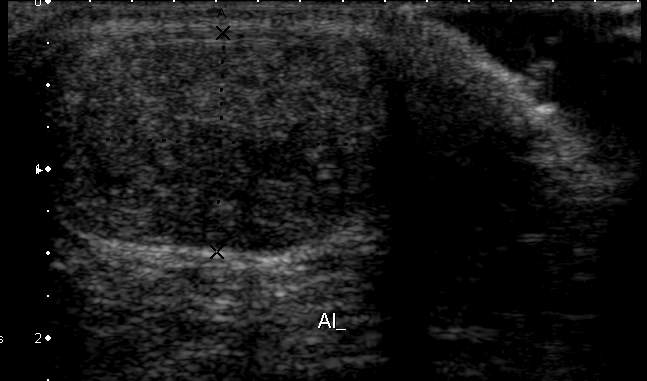
Classify this ultrasound image as one of these — fetal abdomen, fetal brain, fetal femur, fetal thorax, maternal cervix, or other. If it's fetal brain and one of the three standard brain planes (trans-thalamic, trans-cerebellum, trans-ventricular), name which.

Other